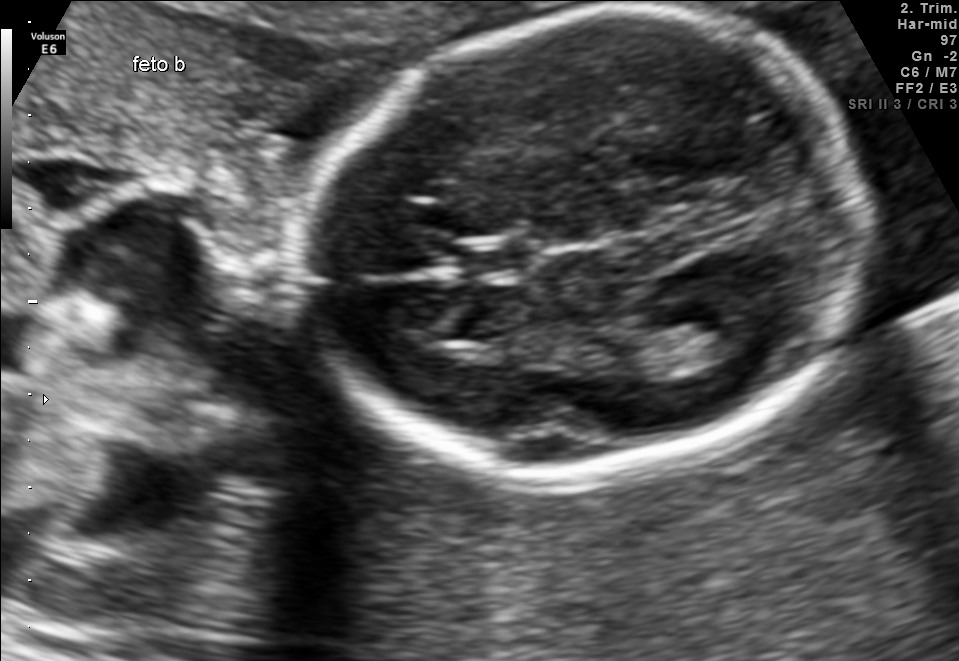
In this fetal brain, trans-thalamic plane, give bounding boxes for the head outline, cavum septum pellucidum (CSP), and lateral ventricle (LV), where visible.

Head: [302,16,861,475]
CSP: [464,239,534,278]
Lateral ventricle: [668,306,758,374]